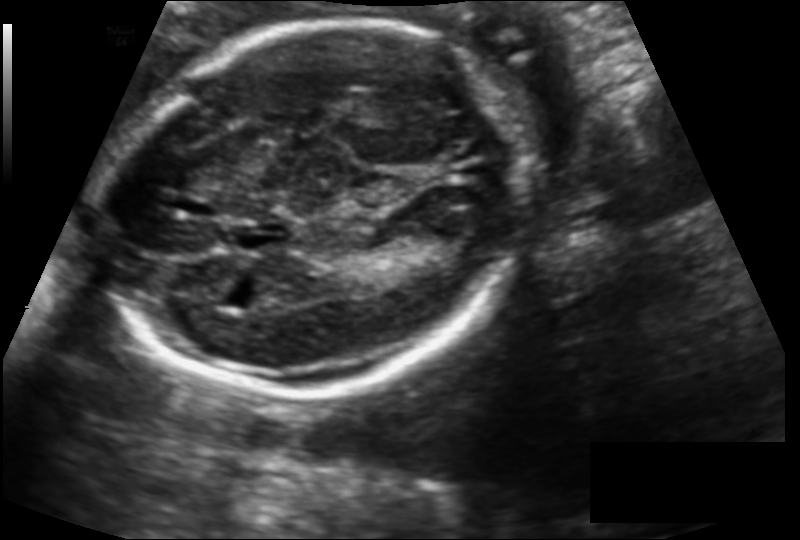
Fetal head ultrasound. Image width: 106.3 mm. Where is the fetal head?

Head bounding box: [100,20,535,392]